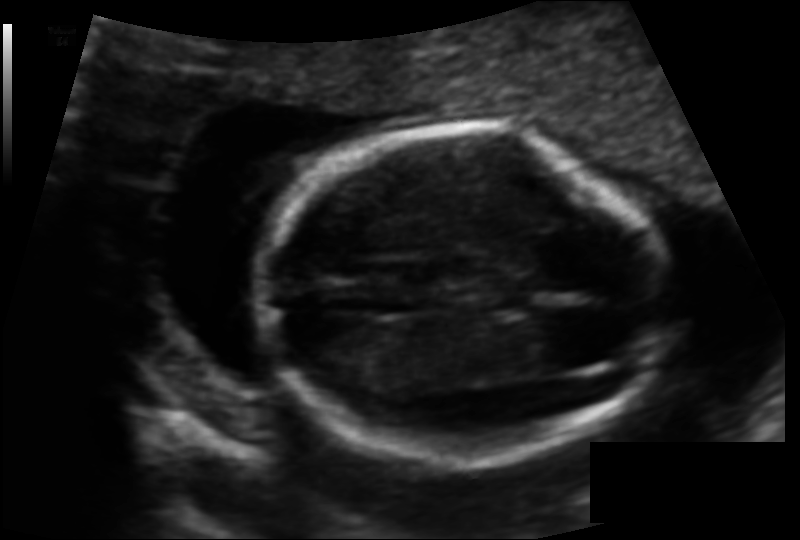
Estimate the fetal head circumference from this 2D ultrasound. Image width: 81.7 mm.

Head circumference: 123.5 mm.